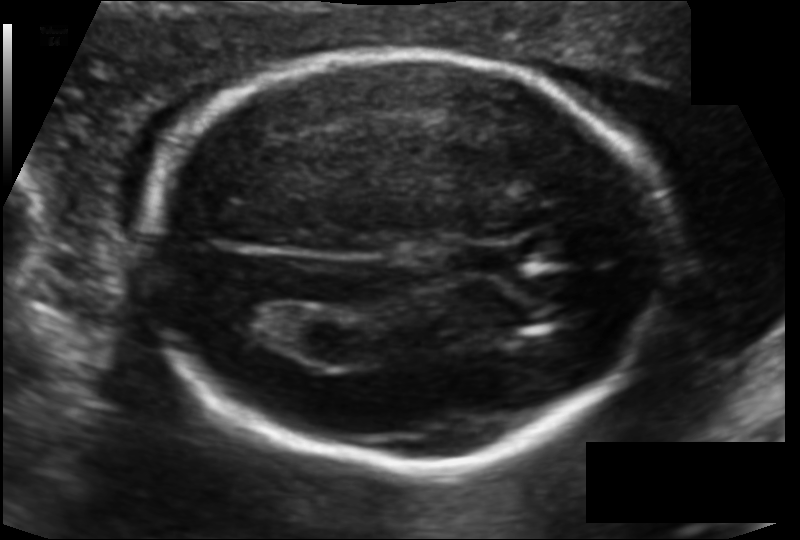
Fetal head ultrasound. Image width: 91.7 mm. Locate the cavum septum pellucidum.

CSP: [458,239,519,279]